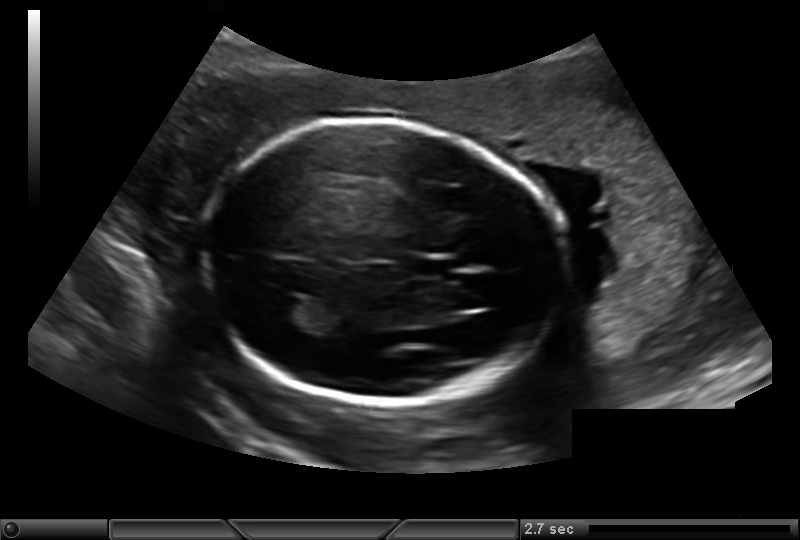
In this fetal head ultrasound, give the bounding box of the cavum septum pellucidum. Image width: 154.2 mm.

[408,257,455,279]